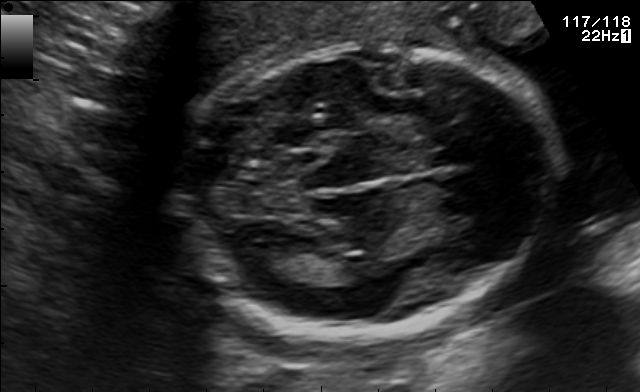
Fetal brain, trans-thalamic plane. Give [x1,y1,x2,y2] bounding boxes for each visible structure among: fetal head, CSP, LV.

Head: [186,43,552,334]
Lateral ventricle: [237,234,313,282]